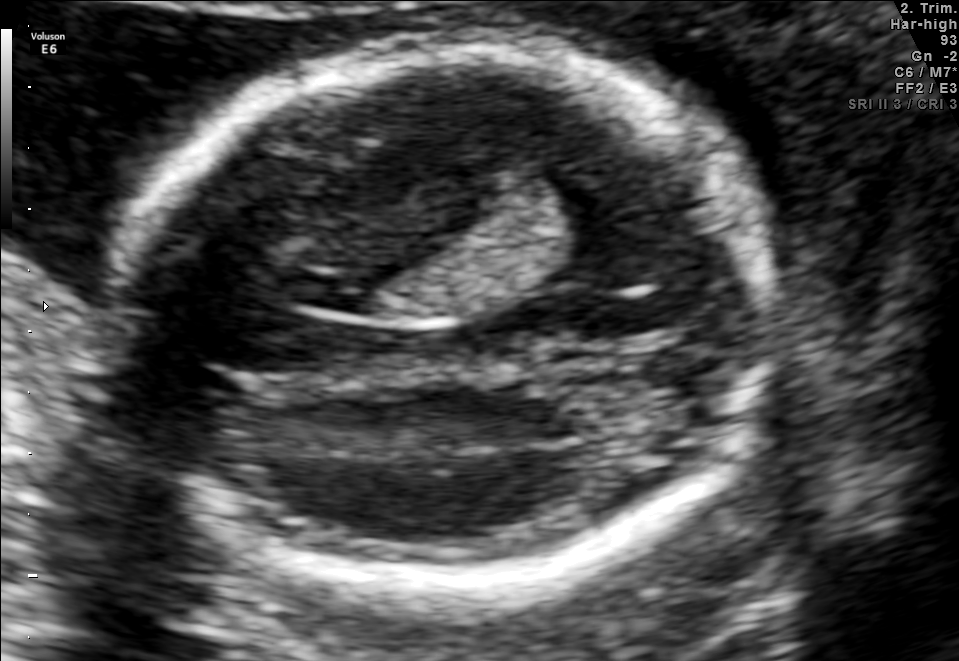
Fetal brain, trans-ventricular plane. Locate the fetal head.

Head: [102,43,791,592]